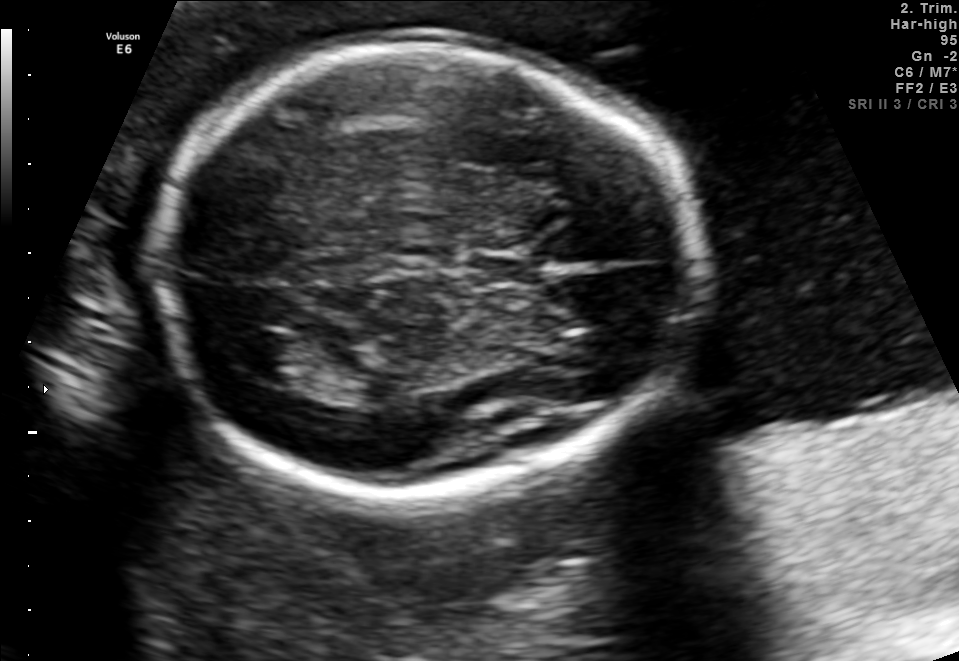
In this fetal brain, trans-thalamic plane, give the bounding box of the fetal head.

[151,41,698,496]